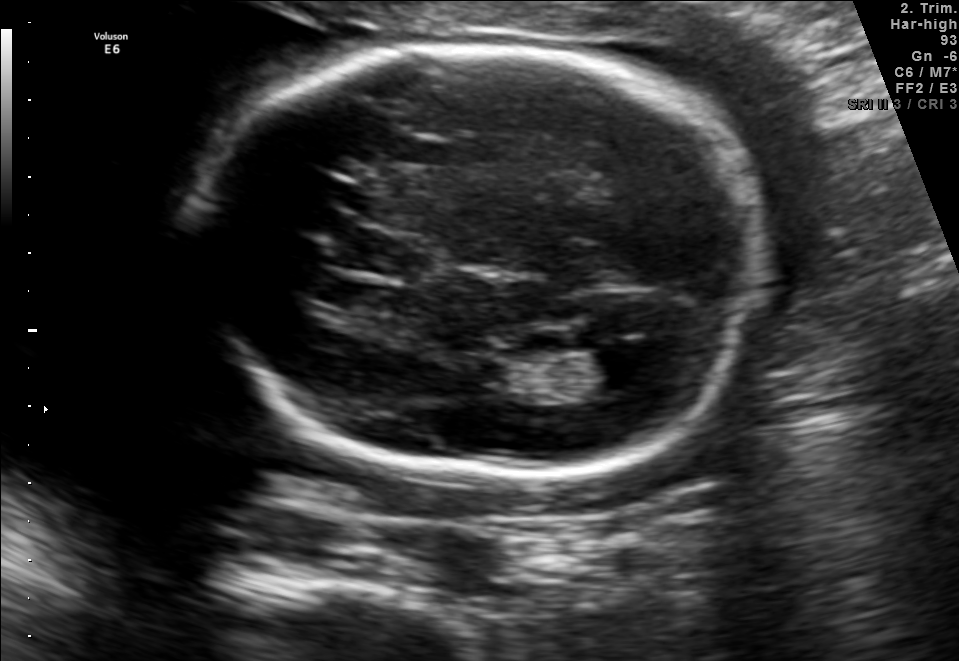
Fetal brain, trans-ventricular plane. Where is the cavum septum pellucidum?

CSP bounding box: [317,222,434,284]